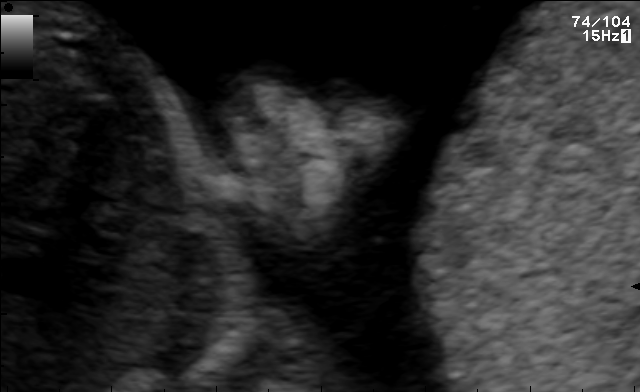
Which standard ultrasound plane is shown: fetal abdomen, fetal brain, fetal femur, fetal thorax, maternal cervix, or other? If it's fetal brain and one of the three standard brain planes (trans-thalamic, trans-cerebellum, trans-ventricular), name which.

Other